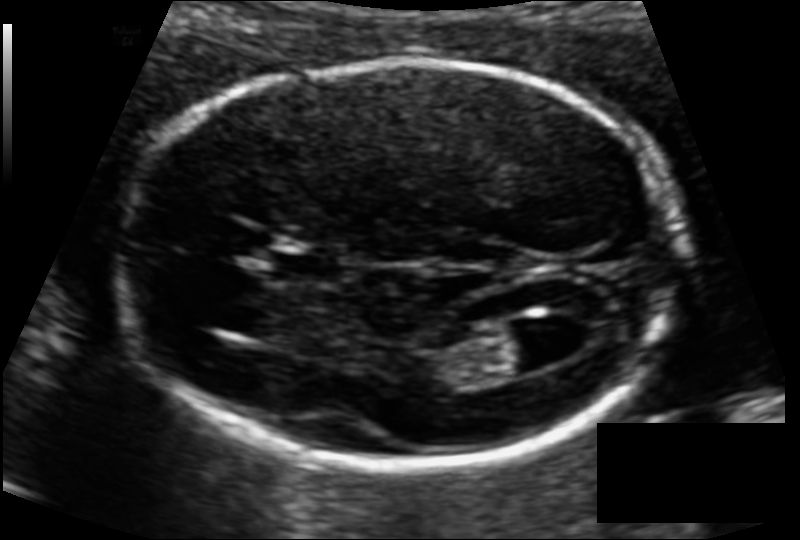
Fetal head ultrasound. Image width: 83.4 mm. Locate the lateral ventricle.

Lateral ventricle: [485,314,574,380]